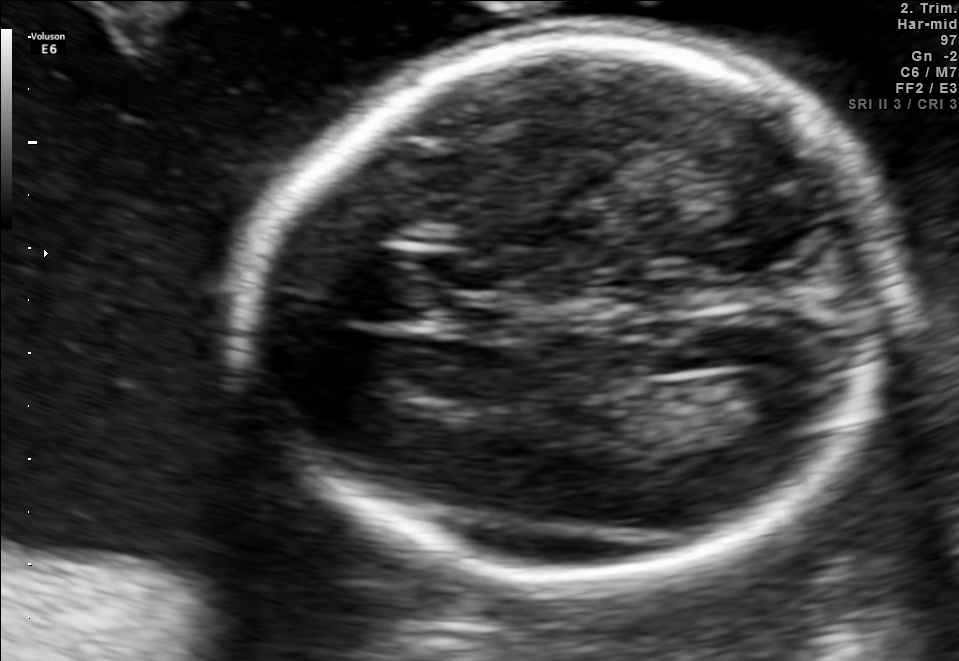
Fetal brain, trans-ventricular plane. Locate the lateral ventricle.

Lateral ventricle: [731,360,818,428]